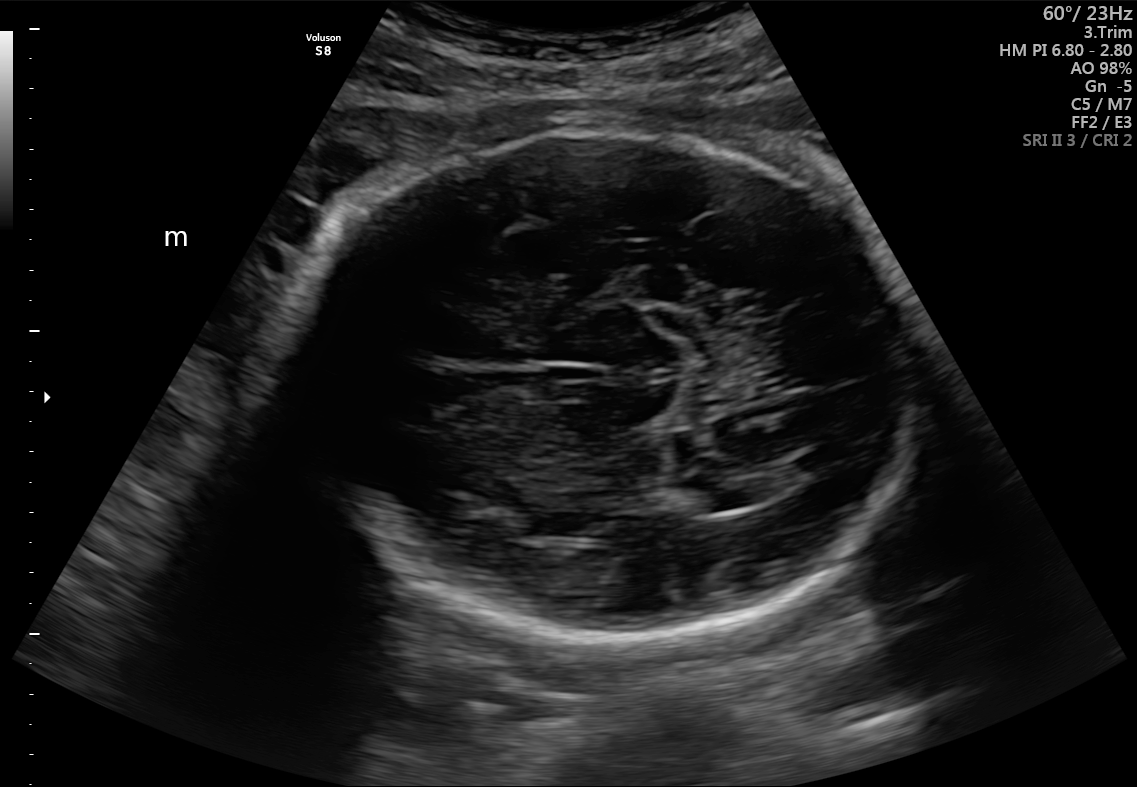
Classify this ultrasound image as one of these — fetal abdomen, fetal brain, fetal femur, fetal thorax, maternal cervix, or other. If it's fetal brain and one of the three standard brain planes (trans-thalamic, trans-cerebellum, trans-ventricular), name which.

Fetal brain (trans-thalamic plane)